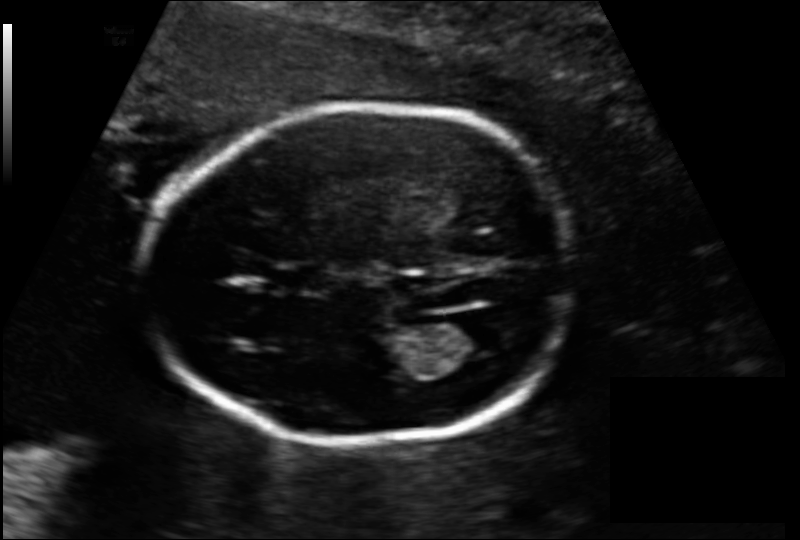
Fetal head ultrasound. Image width: 109.4 mm. Locate the cavum septum pellucidum.

CSP: [267,264,328,291]